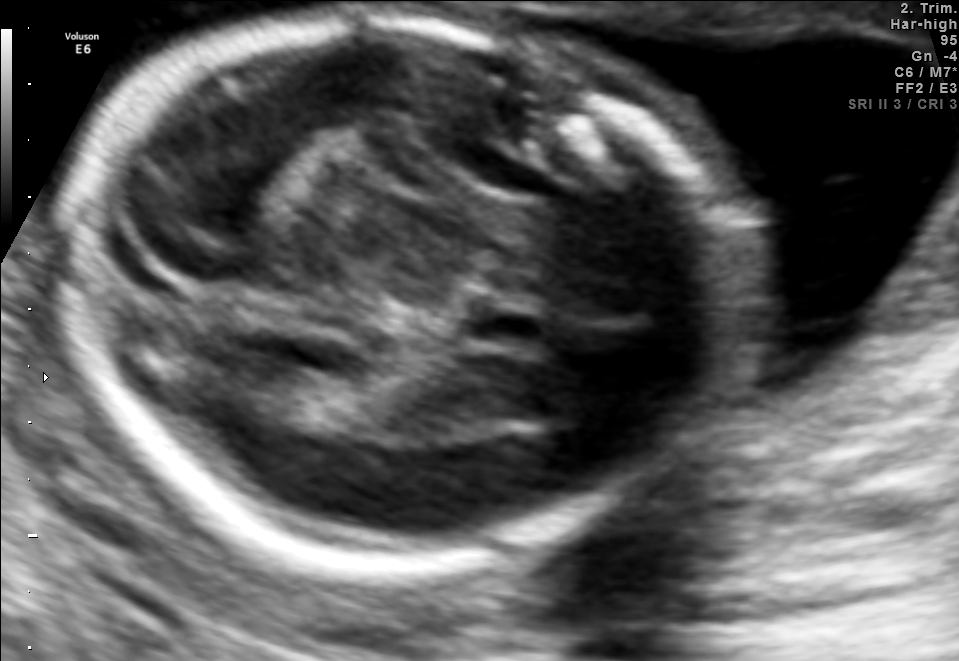
Fetal brain, trans-thalamic plane. Locate the cavum septum pellucidum.

CSP: [465,295,548,355]